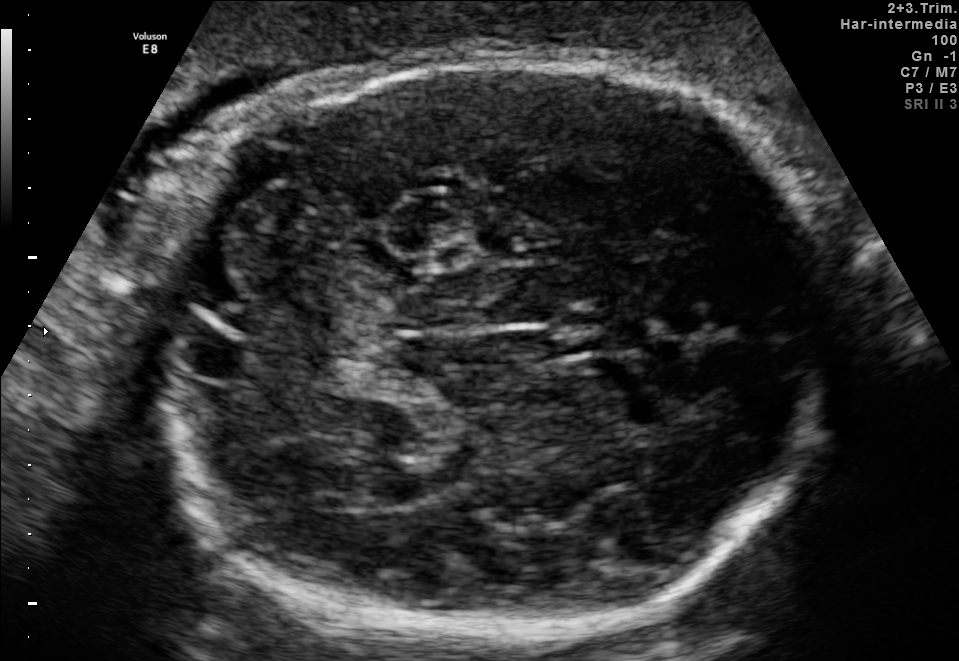
Fetal brain, trans-cerebellum plane. Locate the fetal head.

Head: [155,57,834,638]